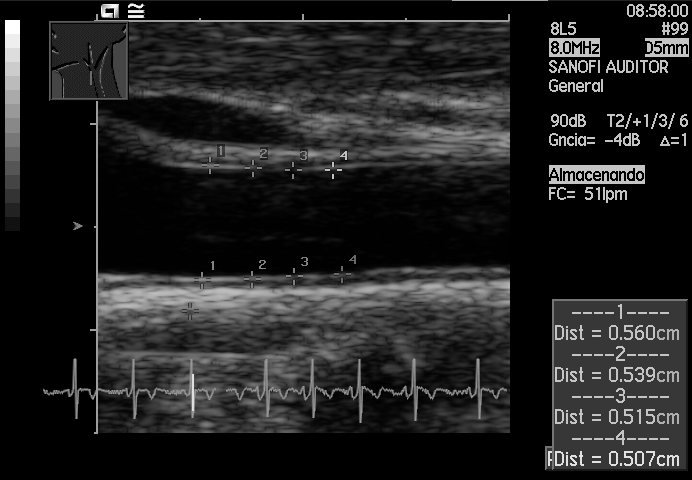
Classify this ultrasound image as one of these — fetal abdomen, fetal brain, fetal femur, fetal thorax, maternal cervix, or other. If it's fetal brain and one of the three standard brain planes (trans-thalamic, trans-cerebellum, trans-ventricular), name which.

Other